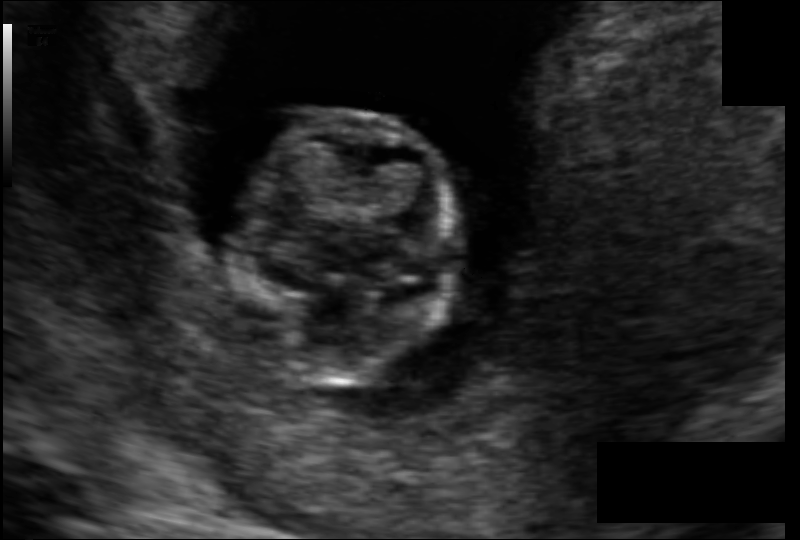
Measure the fetal head circumference shown in this ultrasound image. Image width: 72.7 mm.

Head circumference: 73.1 mm.